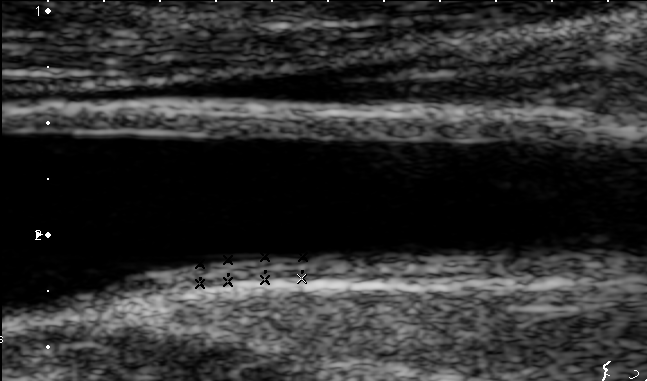
Which standard ultrasound plane is shown: fetal abdomen, fetal brain, fetal femur, fetal thorax, maternal cervix, or other? If it's fetal brain and one of the three standard brain planes (trans-thalamic, trans-cerebellum, trans-ventricular), name which.

Other